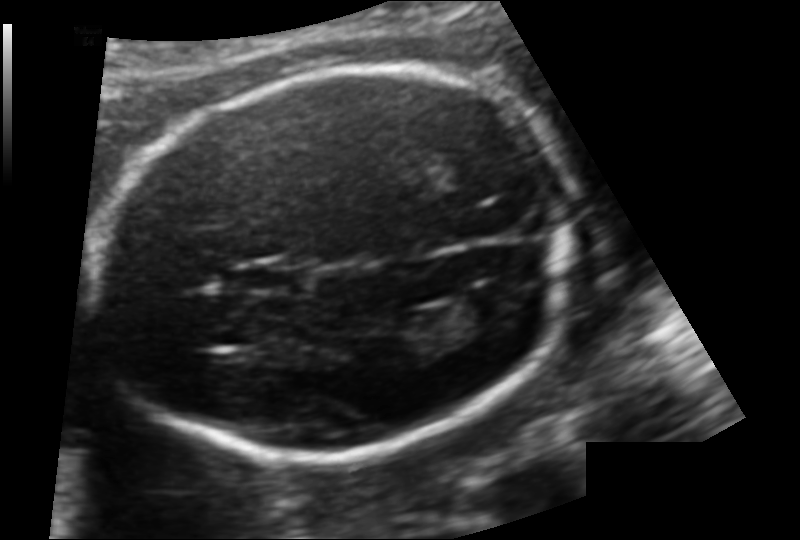
In this fetal head ultrasound, give the bounding box of the lateral ventricle. Image width: 98.8 mm.

[443,282,510,337]